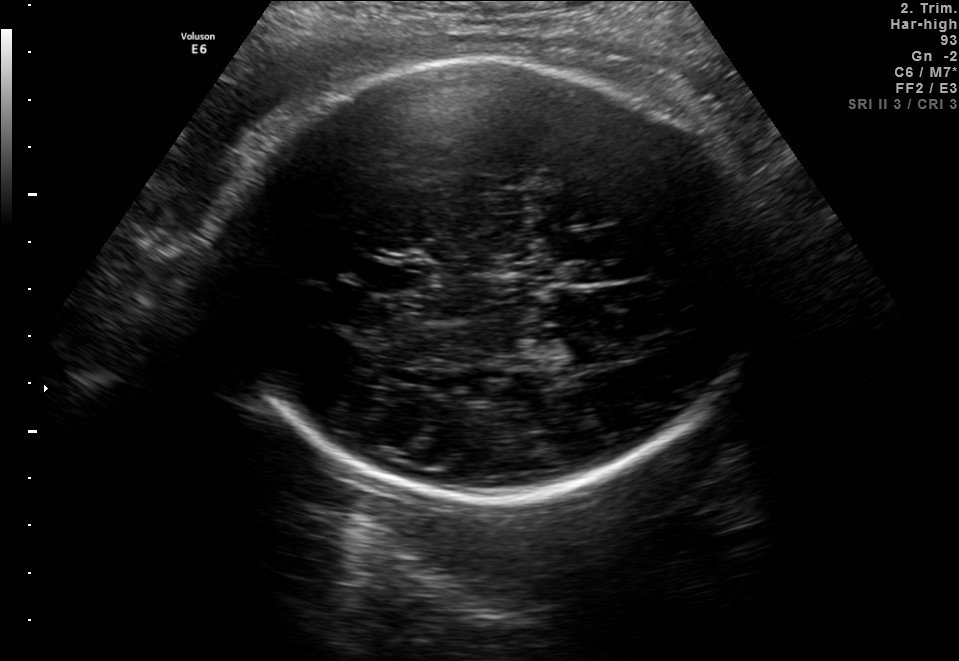
Identify the standard plane in this ultrasound image: fetal abdomen, fetal brain, fetal femur, fetal thorax, maternal cervix, or other. If it's fetal brain and one of the three standard brain planes (trans-thalamic, trans-cerebellum, trans-ventricular), name which.

Fetal brain (trans-thalamic plane)